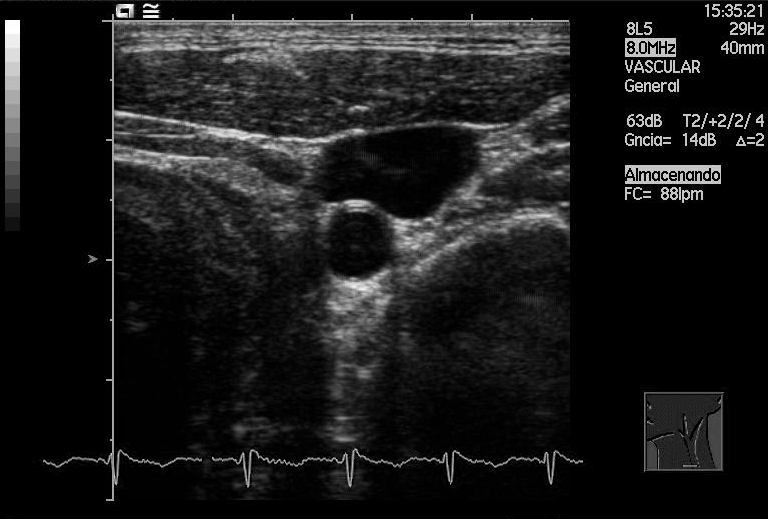
Identify the standard plane in this ultrasound image: fetal abdomen, fetal brain, fetal femur, fetal thorax, maternal cervix, or other. If it's fetal brain and one of the three standard brain planes (trans-thalamic, trans-cerebellum, trans-ventricular), name which.

Other